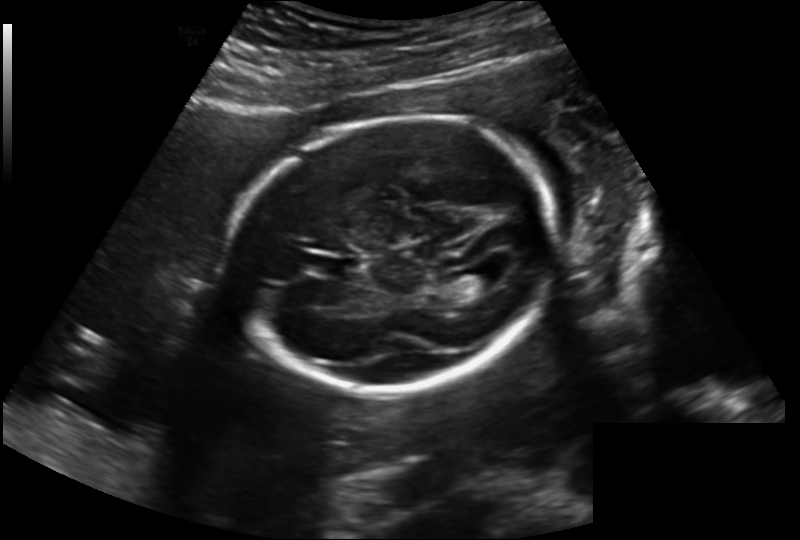
Fetal head ultrasound. Image width: 161.6 mm. Locate the fetal head and, if visible, the cavum septum pellucidum (CSP) and lateral ventricle (LV). Give bounding boxes as [x1,y1,x2,y2].

Head: [226,117,557,392]
CSP: [315,255,360,279]
Lateral ventricle: [450,257,502,303]